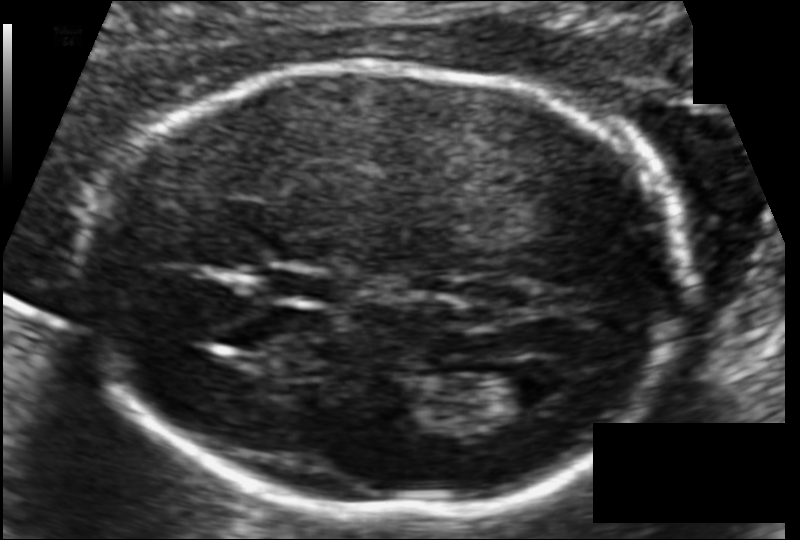
Fetal head ultrasound. Image width: 81.8 mm. Where is the cavum septum pellucidum?

CSP bounding box: [259,267,336,303]